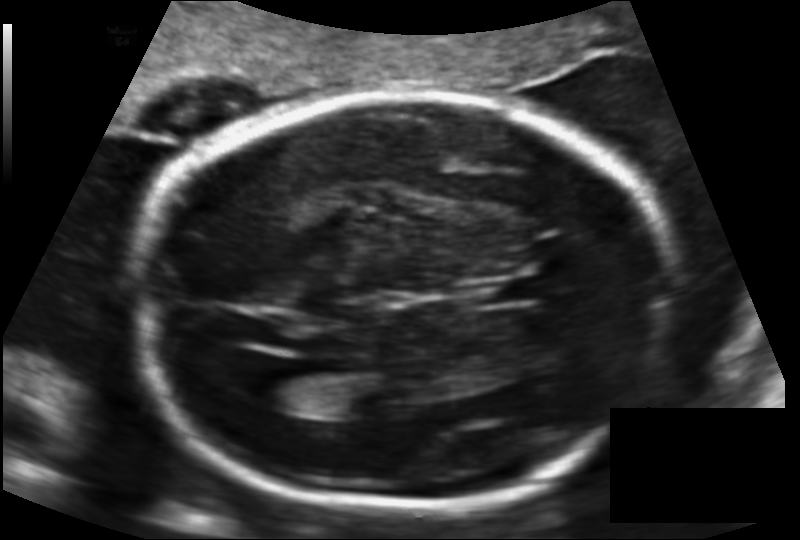
Fetal head ultrasound. Image width: 113.0 mm. Locate the fetal head and, if visible, the cavum septum pellucidum (CSP) and lateral ventricle (LV). Give bounding boxes as [x1,y1,x2,y2].

Head: [131,96,677,508]
CSP: [468,275,538,308]
Lateral ventricle: [243,358,320,415]